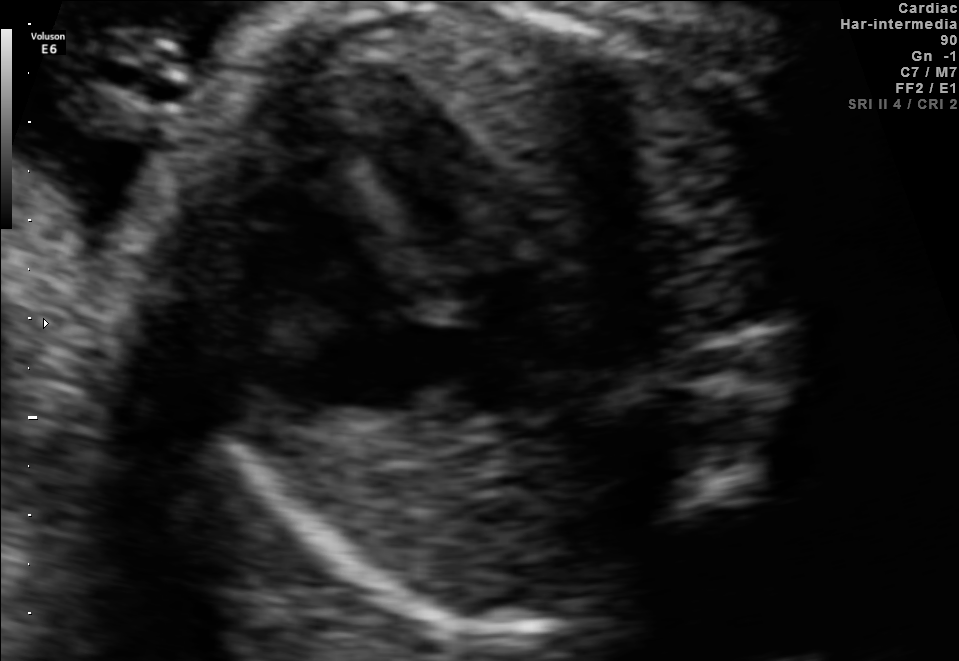
Which standard ultrasound plane is shown: fetal abdomen, fetal brain, fetal femur, fetal thorax, maternal cervix, or other? If it's fetal brain and one of the three standard brain planes (trans-thalamic, trans-cerebellum, trans-ventricular), name which.

Fetal thorax